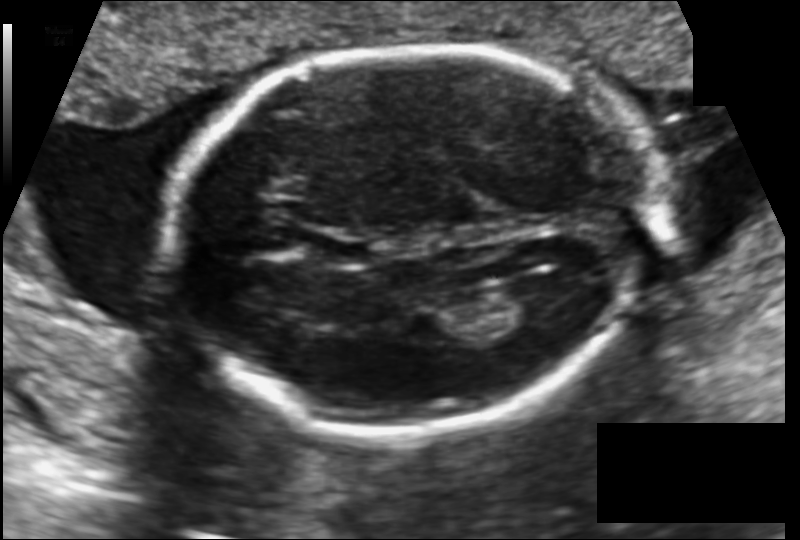
Measure the fetal head circumference shown in this ultrasound image. Image width: 106.0 mm.

Head circumference: 187.2 mm.